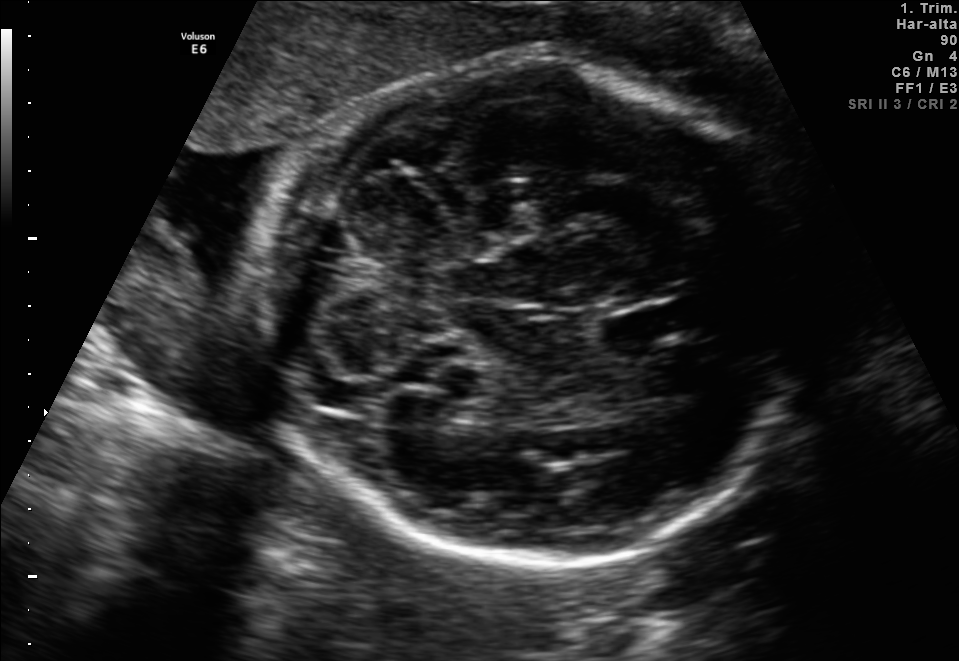
Classify this ultrasound image as one of these — fetal abdomen, fetal brain, fetal femur, fetal thorax, maternal cervix, or other. If it's fetal brain and one of the three standard brain planes (trans-thalamic, trans-cerebellum, trans-ventricular), name which.

Fetal brain (trans-cerebellum plane)